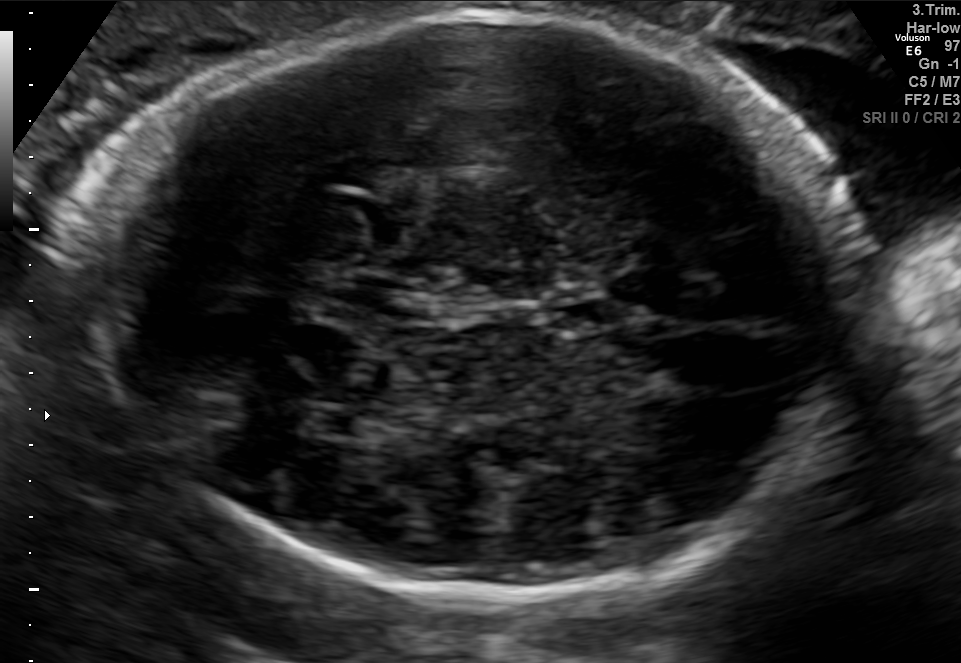
Classify this ultrasound image as one of these — fetal abdomen, fetal brain, fetal femur, fetal thorax, maternal cervix, or other. If it's fetal brain and one of the three standard brain planes (trans-thalamic, trans-cerebellum, trans-ventricular), name which.

Fetal brain (trans-thalamic plane)